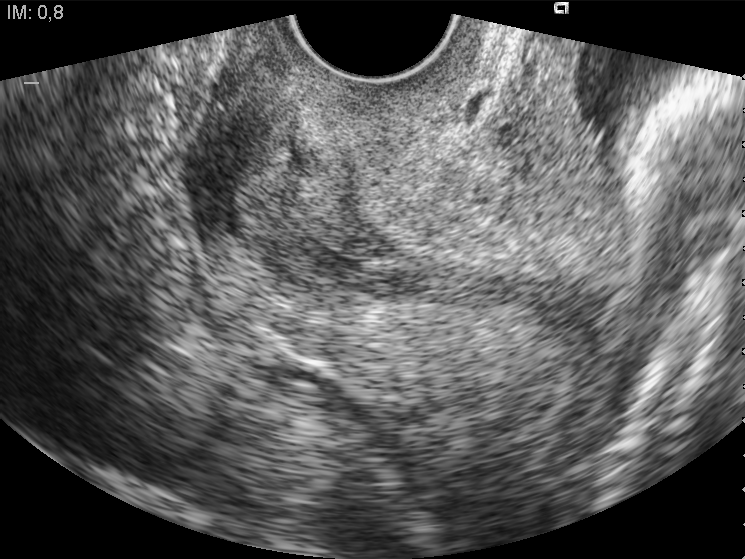
Identify the standard plane in this ultrasound image: fetal abdomen, fetal brain, fetal femur, fetal thorax, maternal cervix, or other. If it's fetal brain and one of the three standard brain planes (trans-thalamic, trans-cerebellum, trans-ventricular), name which.

Maternal cervix